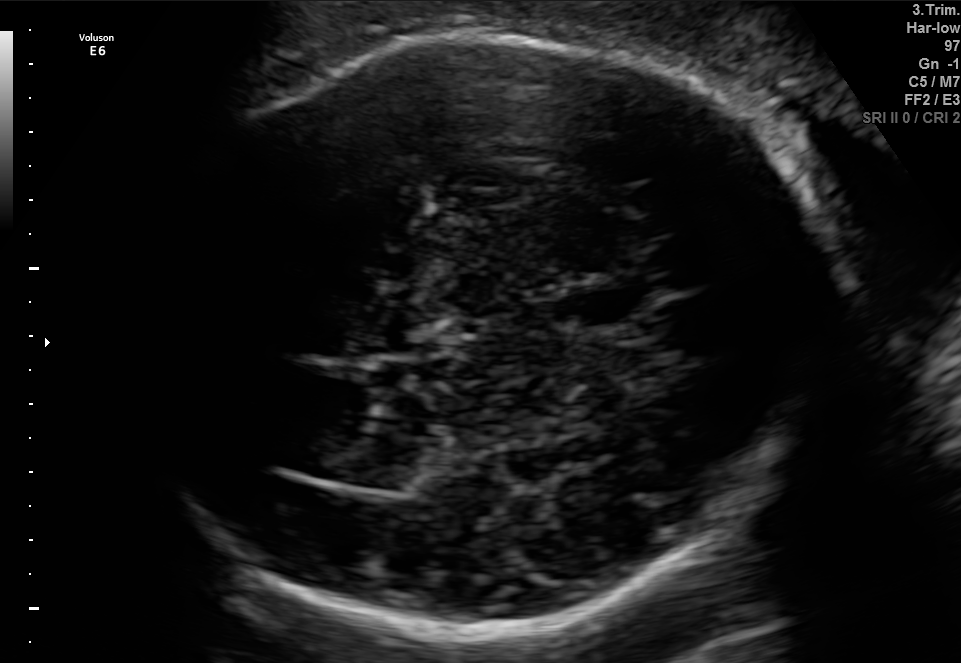
Fetal brain, trans-thalamic plane. Where is the fetal head?

Head bounding box: [140,33,831,634]